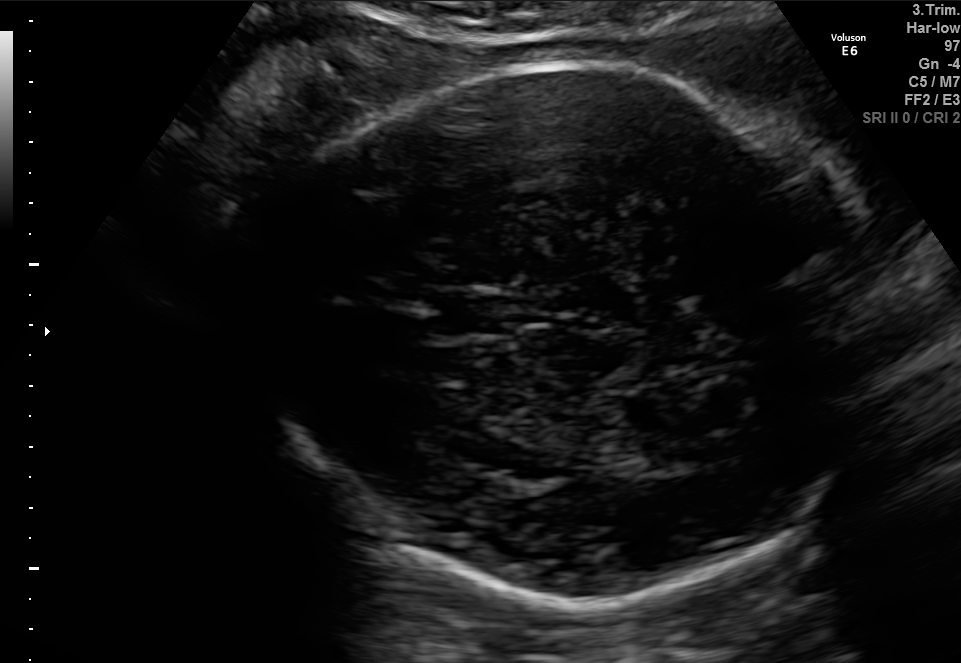
Fetal brain, trans-thalamic plane. Give [x1,y1,x2,y2] bounding boxes for each visible structure among: fetal head, CSP, LV.

Head: [244,60,882,605]
CSP: [425,295,512,334]